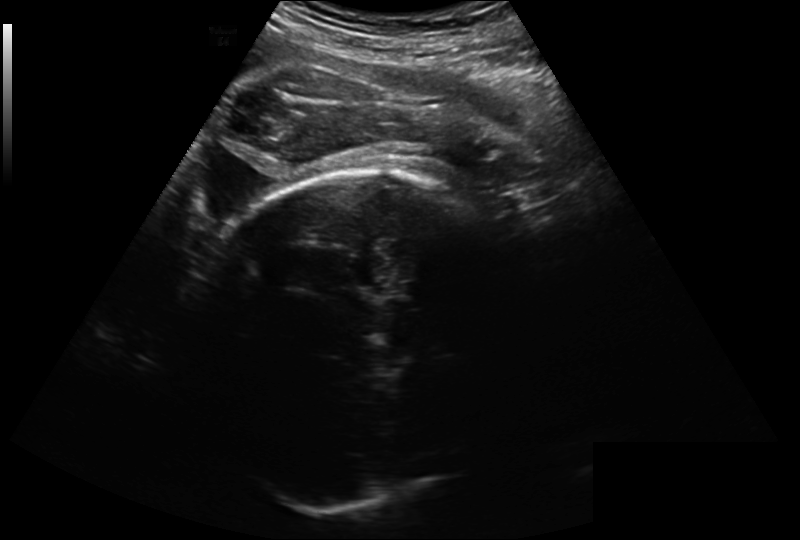
Measure the fetal head circumference shown in this ultrasound image. Image width: 208.2 mm.

Head circumference: 293.2 mm.